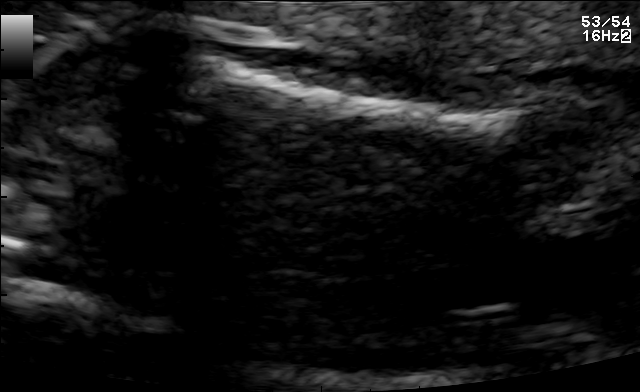
Identify the standard plane in this ultrasound image: fetal abdomen, fetal brain, fetal femur, fetal thorax, maternal cervix, or other. If it's fetal brain and one of the three standard brain planes (trans-thalamic, trans-cerebellum, trans-ventricular), name which.

Fetal femur